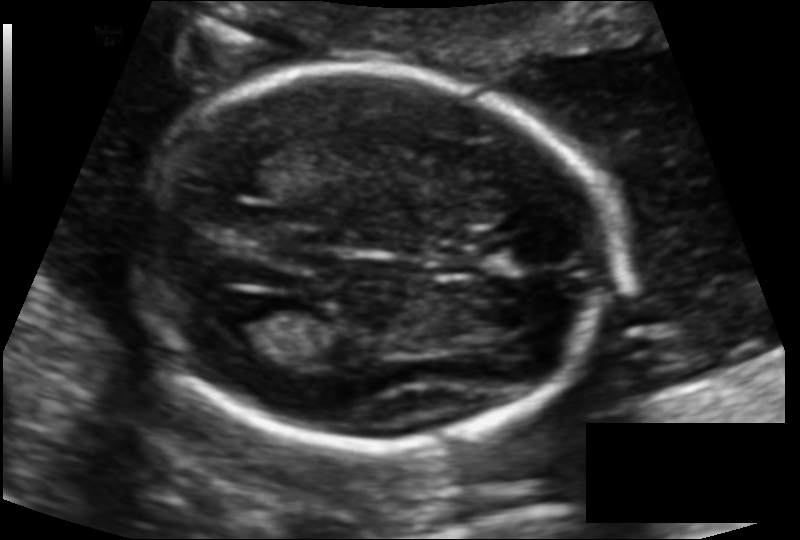
Fetal head ultrasound. Image width: 93.4 mm. Locate the fetal head and, if visible, the cavum septum pellucidum (CSP) and lateral ventricle (LV). Give bounding boxes as [x1,y1,x2,y2].

Head: [131,65,612,446]
Lateral ventricle: [216,293,298,354]